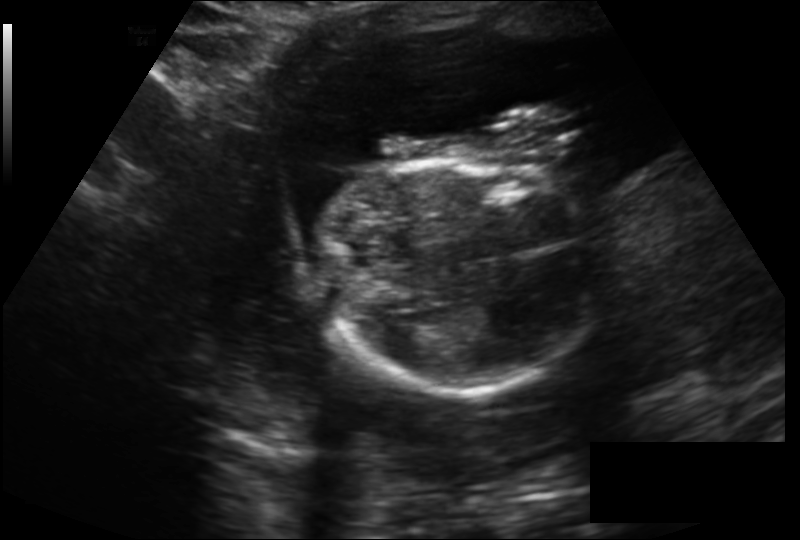
Fetal head ultrasound. Image width: 155.8 mm. Give [x1,y1,x2,y2] bounding boxes for each visible structure among: fetal head, CSP, LV.

Head: [320,158,596,395]